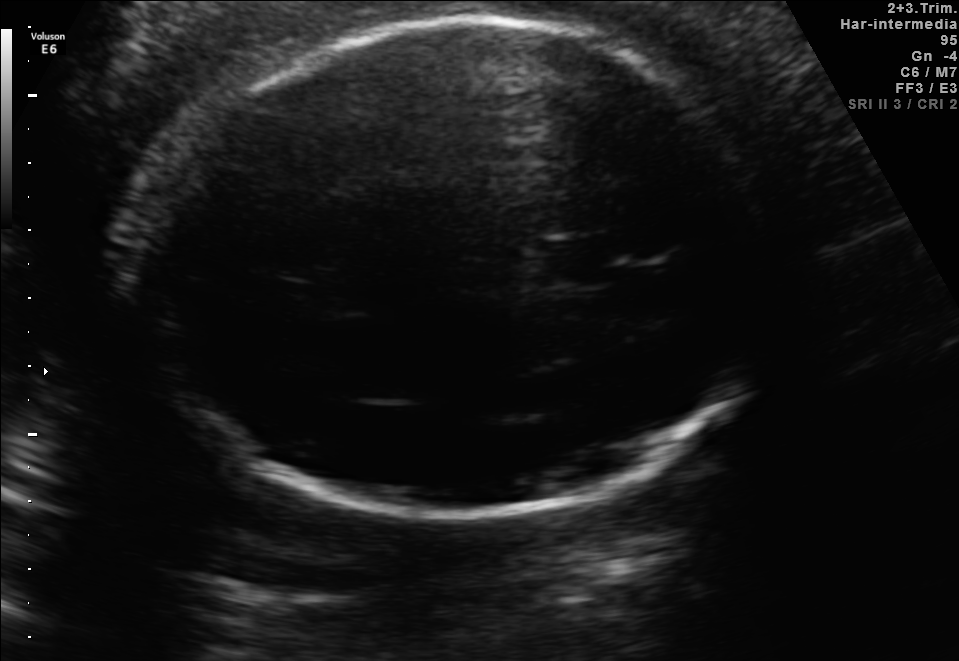
Fetal brain, trans-thalamic plane. Locate the fetal head and, if visible, the cavum septum pellucidum (CSP) and lateral ventricle (LV). Give bounding boxes as [x1,y1,x2,y2].

Head: [137,22,762,517]
CSP: [536,237,608,285]